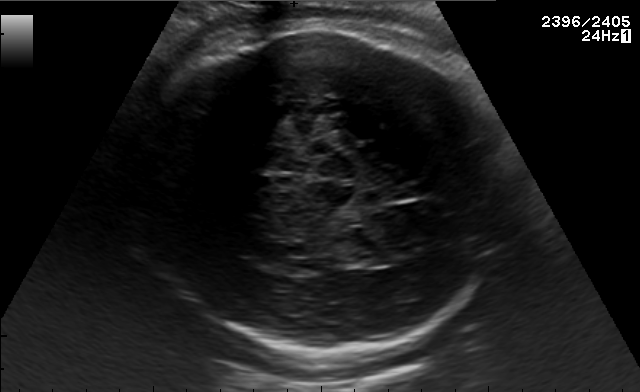
Classify this ultrasound image as one of these — fetal abdomen, fetal brain, fetal femur, fetal thorax, maternal cervix, or other. If it's fetal brain and one of the three standard brain planes (trans-thalamic, trans-cerebellum, trans-ventricular), name which.

Fetal brain (trans-thalamic plane)